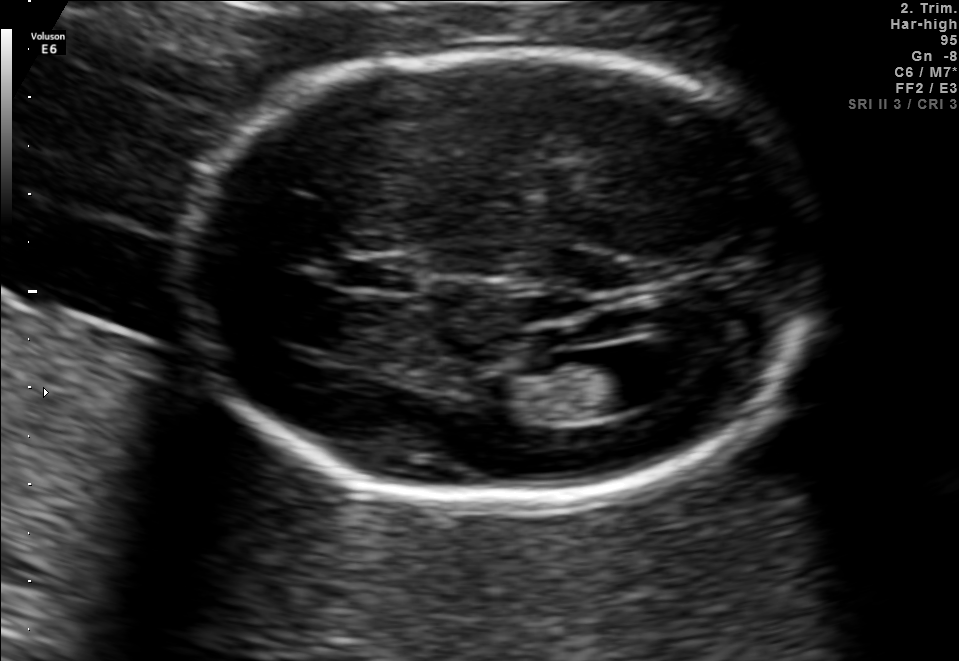
In this fetal brain, trans-ventricular plane, give the bounding box of the lateral ventricle.

[562,331,688,423]